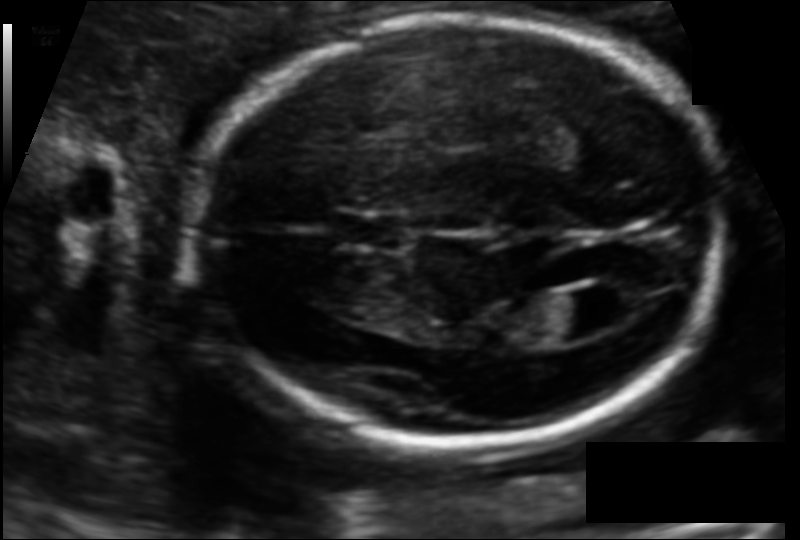
Fetal head ultrasound. Image width: 90.0 mm. Give [x1,y1,x2,y2] bounding boxes for each visible structure among: fetal head, CSP, LV.

Head: [195,16,718,446]
CSP: [335,211,404,250]
Lateral ventricle: [543,281,630,345]